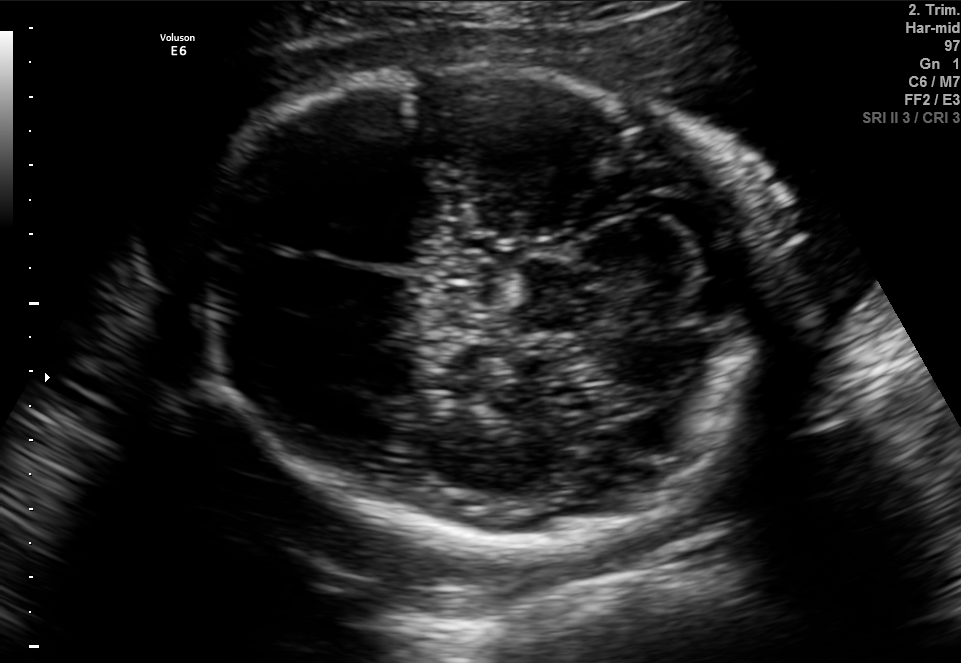
Fetal brain, trans-cerebellum plane. Locate the fetal head.

Head: [191,66,782,547]